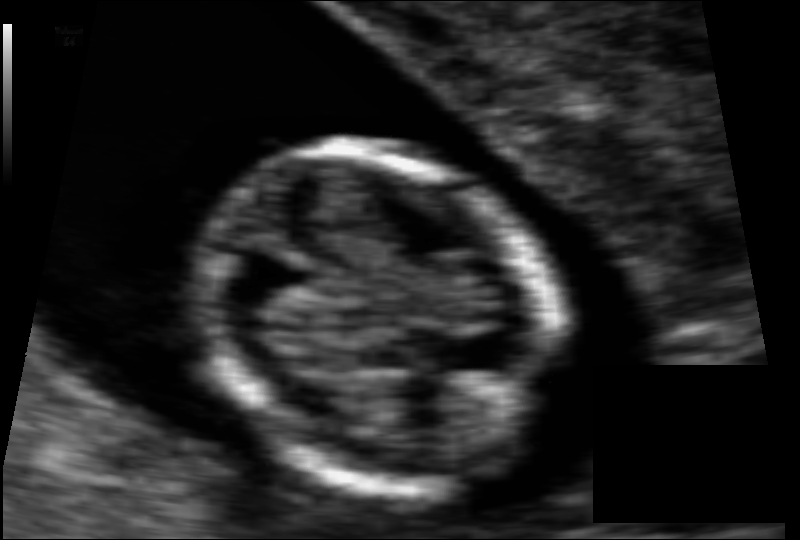
Estimate the fetal head circumference from this 2D ultrasound. Image width: 49.4 mm.

Head circumference: 69.9 mm.